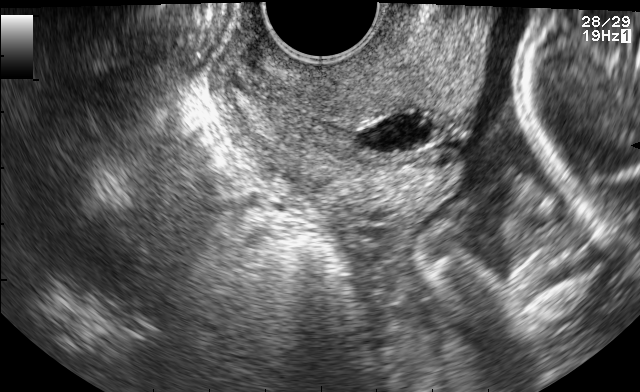
Classify this ultrasound image as one of these — fetal abdomen, fetal brain, fetal femur, fetal thorax, maternal cervix, or other. If it's fetal brain and one of the three standard brain planes (trans-thalamic, trans-cerebellum, trans-ventricular), name which.

Maternal cervix